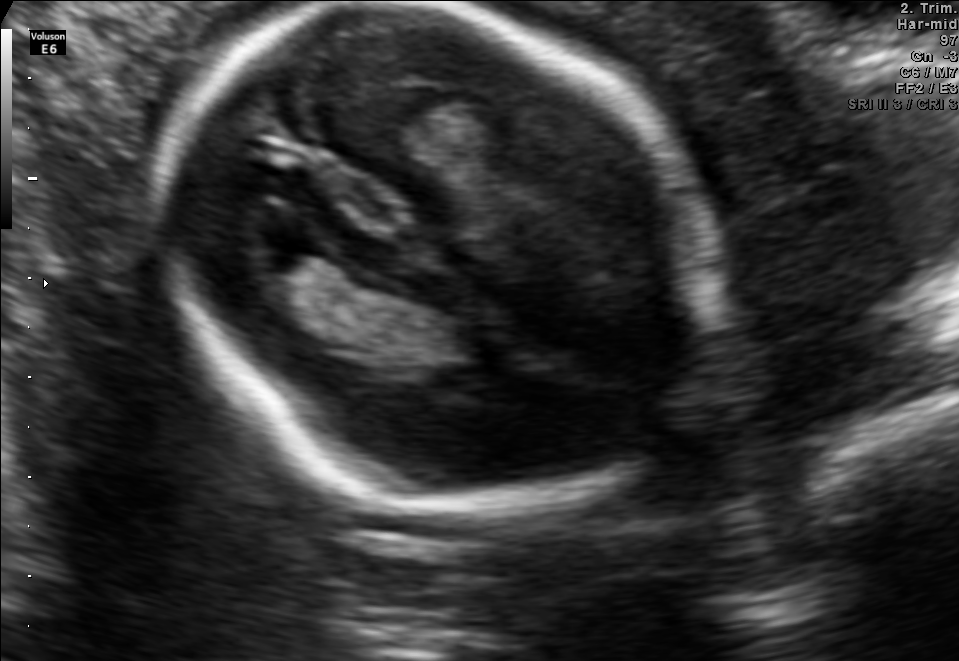
Fetal brain, trans-thalamic plane. Locate the fetal head.

Head: [159,3,720,502]